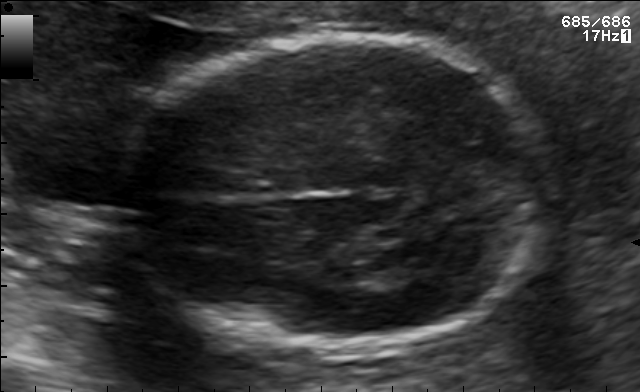
In this fetal brain, trans-thalamic plane, give bounding boxes for the head outline, cavum septum pellucidum (CSP), and lateral ventricle (LV), where visible.

Head: [123,35,547,355]